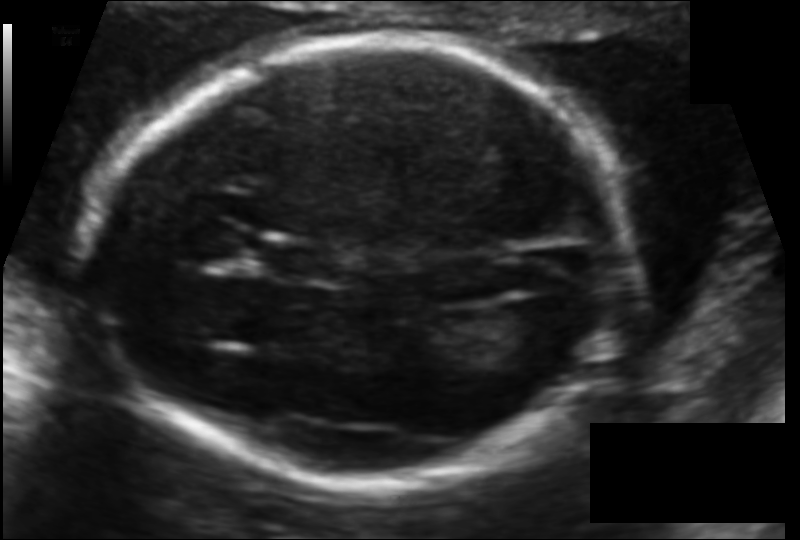
In this fetal head ultrasound, give the bounding box of the fetal head. Image width: 85.1 mm.

[89,39,629,484]